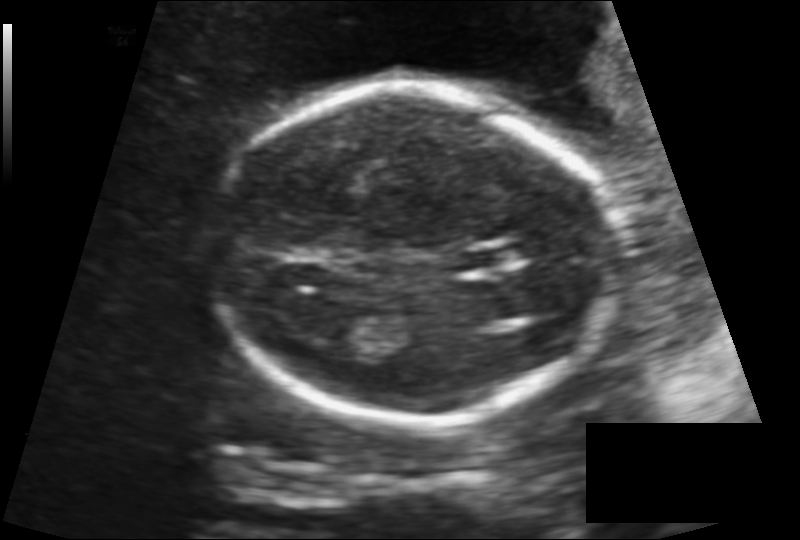
In this fetal head ultrasound, give the bounding box of the fetal head. Image width: 110.1 mm.

[215,89,616,426]